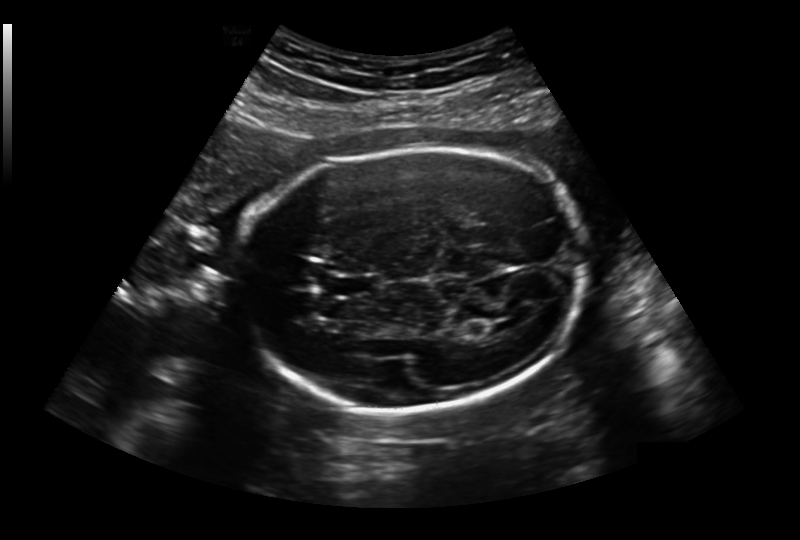
In this fetal head ultrasound, give the bounding box of the lateral ventricle. Image width: 188.7 mm.

[490,315,520,335]